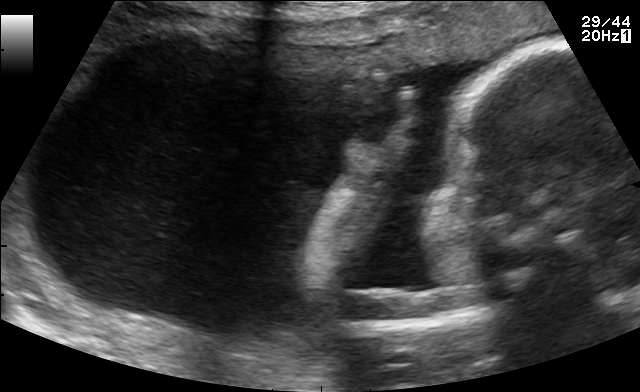
This is a 2D ultrasound frame. Does it show fetal abdomen, fetal brain, fetal femur, fetal thorax, maternal cervix, or other? If it's fetal brain and one of the three standard brain planes (trans-thalamic, trans-cerebellum, trans-ventricular), name which.

Other